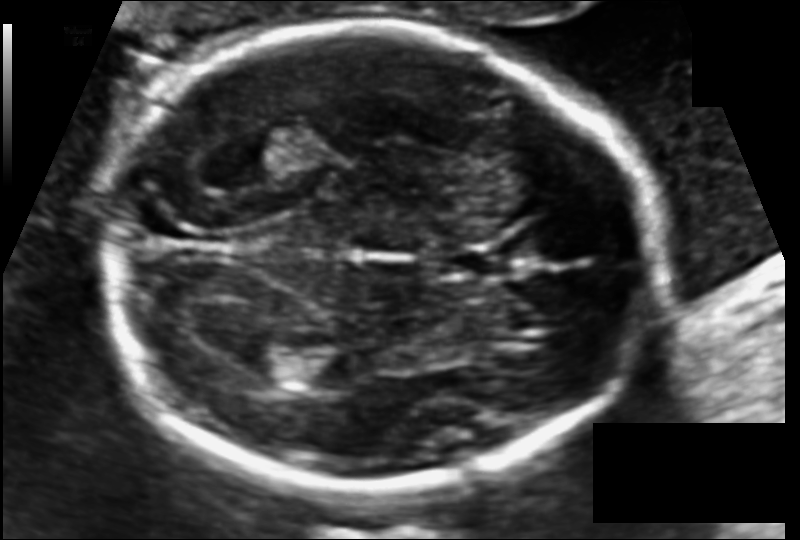
From this fetal ultrasound, estimate the head circumference (image width 87.7 mm).

Head circumference: 179.6 mm.